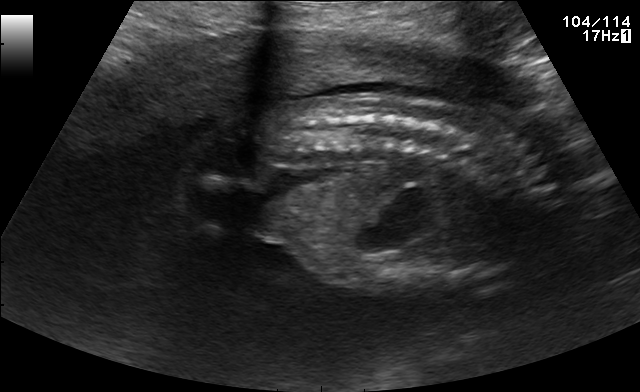
This is a 2D ultrasound frame. Does it show fetal abdomen, fetal brain, fetal femur, fetal thorax, maternal cervix, or other? If it's fetal brain and one of the three standard brain planes (trans-thalamic, trans-cerebellum, trans-ventricular), name which.

Other